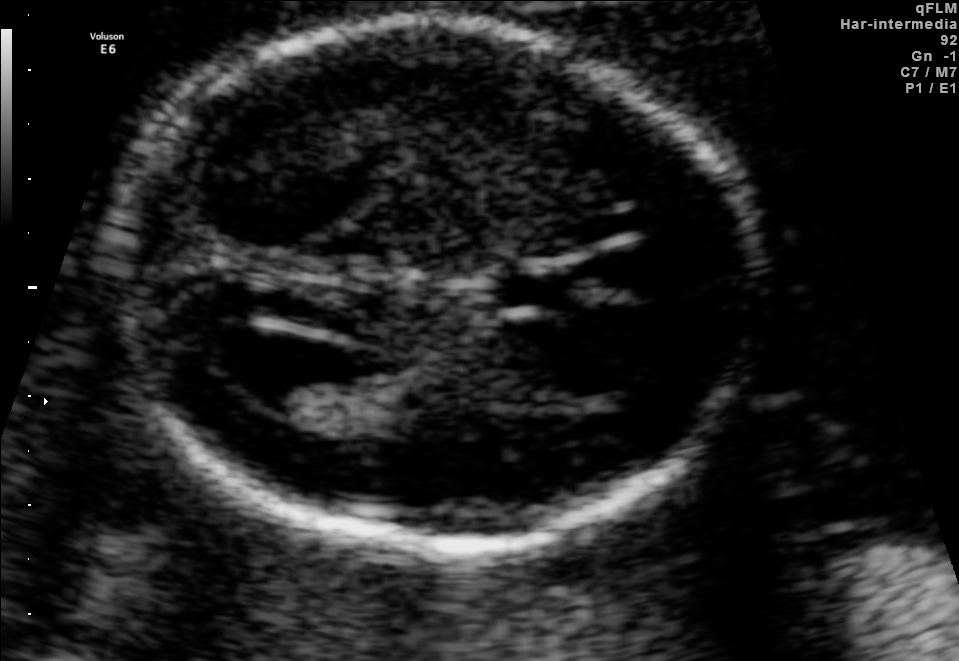
Fetal brain, trans-ventricular plane. Where is the cavum septum pellucidum?

CSP bounding box: [482,272,588,312]